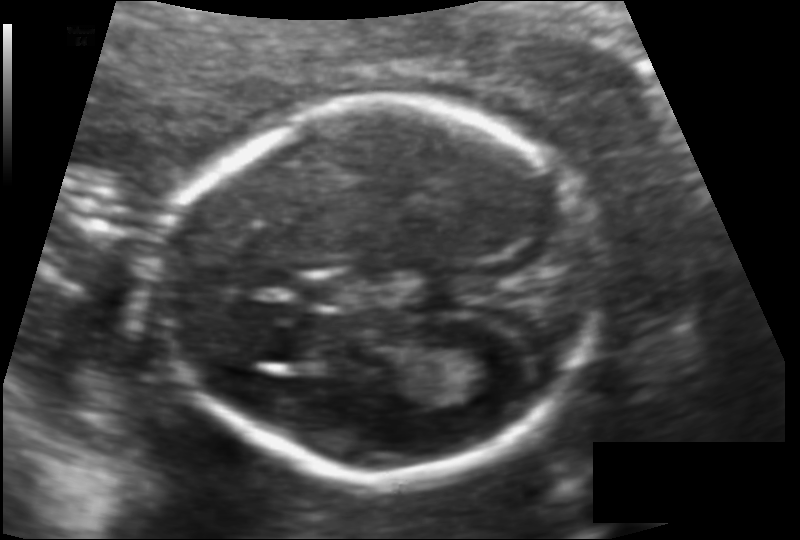
Estimate the fetal head circumference from this 2D ultrasound. Image width: 90.5 mm.

Head circumference: 149.1 mm.